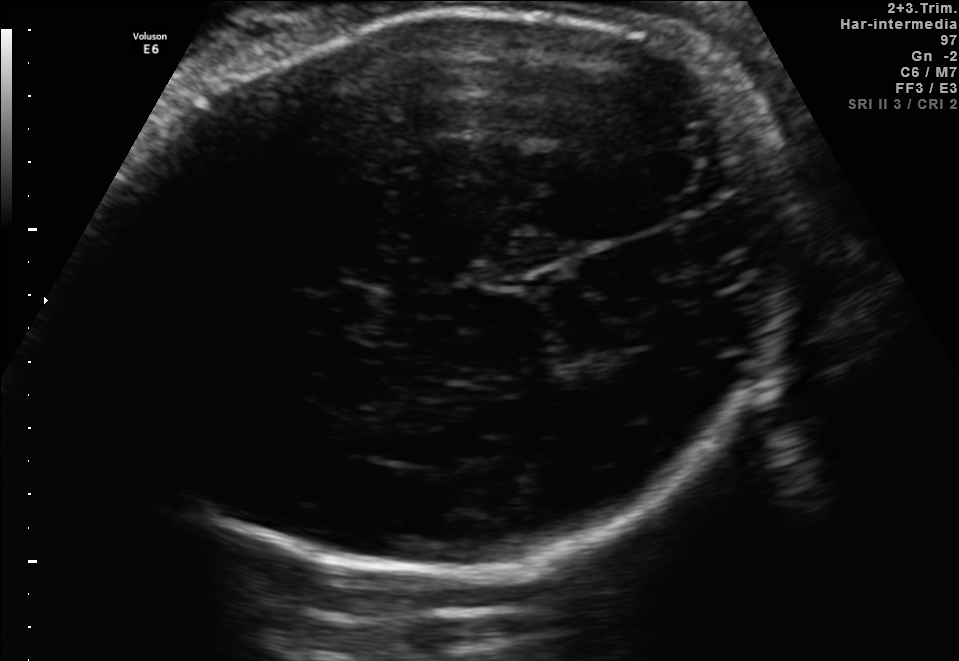
This is a 2D ultrasound frame. Does it show fetal abdomen, fetal brain, fetal femur, fetal thorax, maternal cervix, or other? If it's fetal brain and one of the three standard brain planes (trans-thalamic, trans-cerebellum, trans-ventricular), name which.

Fetal brain (trans-thalamic plane)